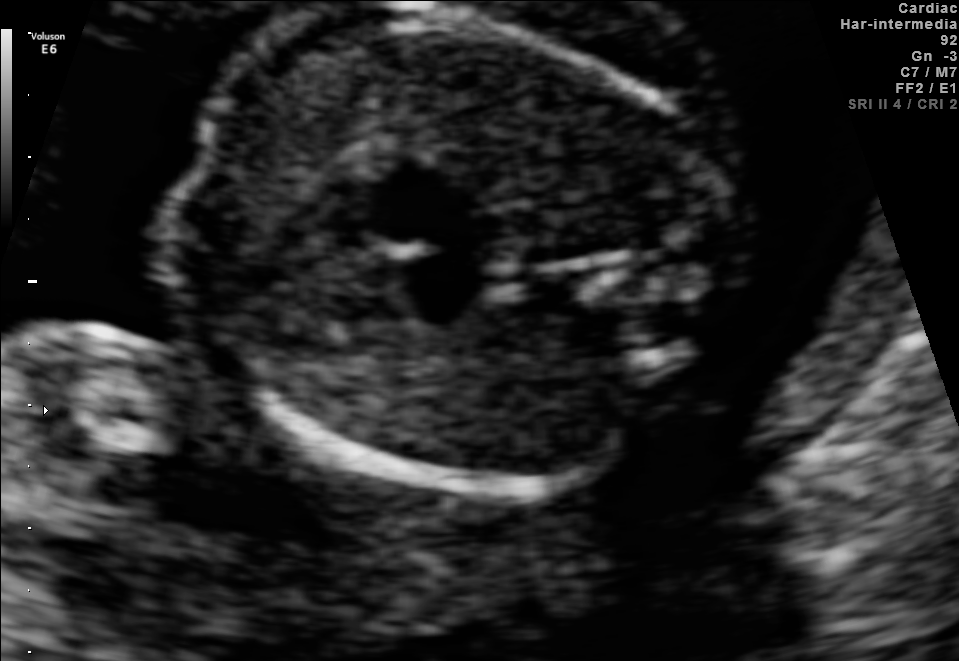
Identify the standard plane in this ultrasound image: fetal abdomen, fetal brain, fetal femur, fetal thorax, maternal cervix, or other. If it's fetal brain and one of the three standard brain planes (trans-thalamic, trans-cerebellum, trans-ventricular), name which.

Fetal thorax